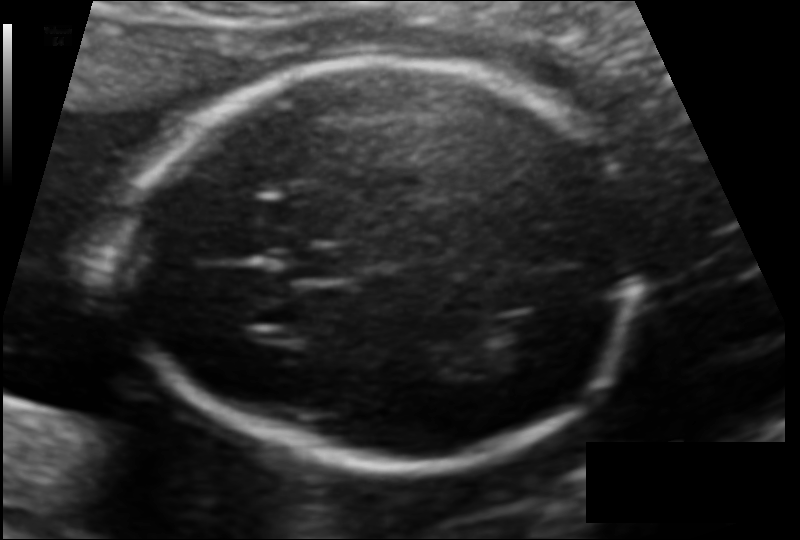
Fetal head ultrasound. Image width: 92.5 mm. Locate the fetal head and, if visible, the cavum septum pellucidum (CSP) and lateral ventricle (LV). Give bounding boxes as [x1,y1,x2,y2].

Head: [126,58,641,464]
CSP: [279,247,351,282]